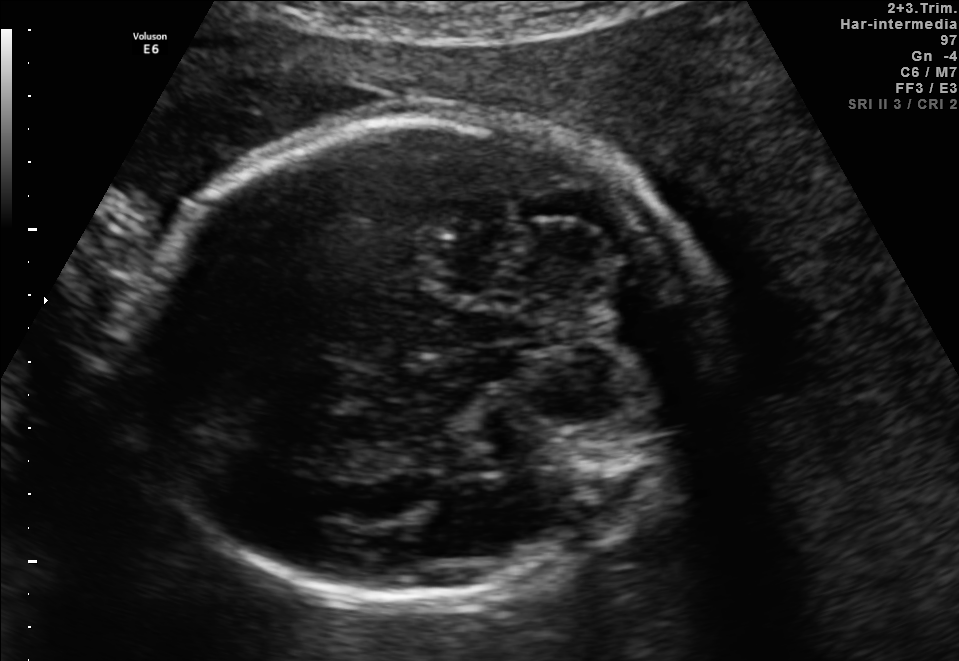
In this fetal brain, trans-cerebellum plane, give the bounding box of the fetal head.

[135,110,704,599]